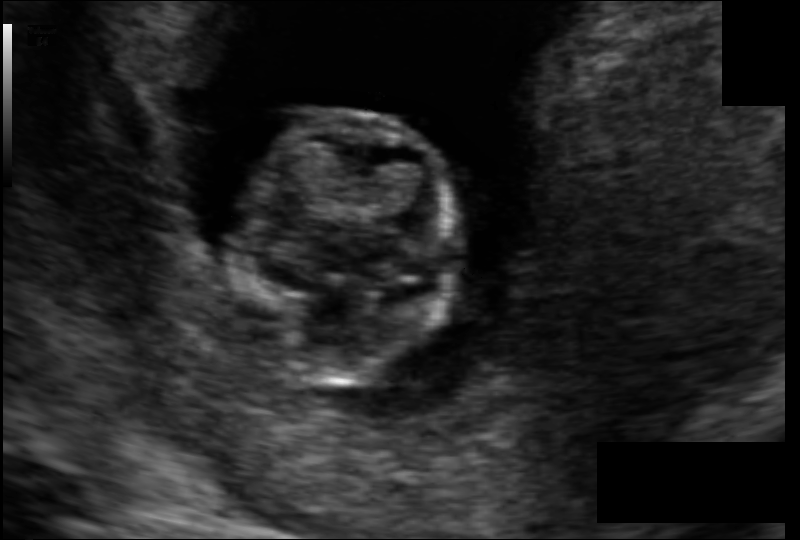
Fetal head ultrasound. Image width: 72.7 mm. Locate the fetal head and, if visible, the cavum septum pellucidum (CSP) and lateral ventricle (LV). Give bounding boxes as [x1,y1,x2,y2].

Head: [237,110,458,387]